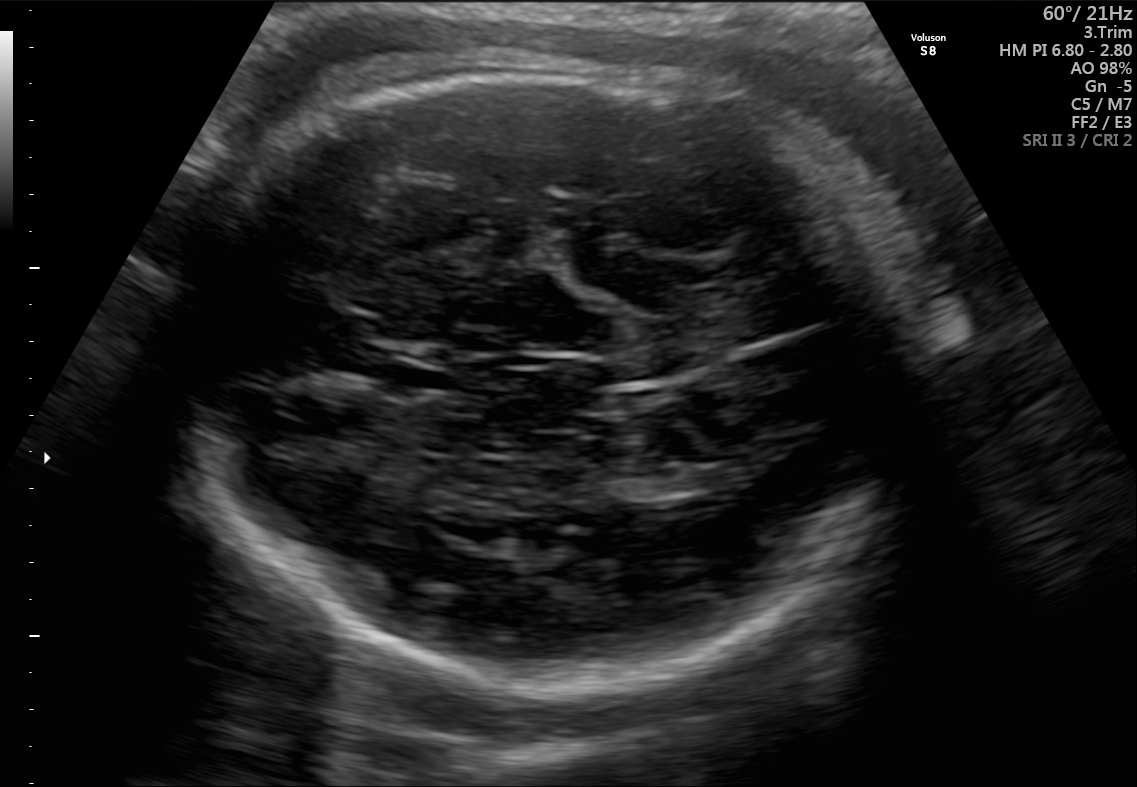
In this fetal brain, trans-thalamic plane, give the bounding box of the fetal head.

[167,67,918,682]